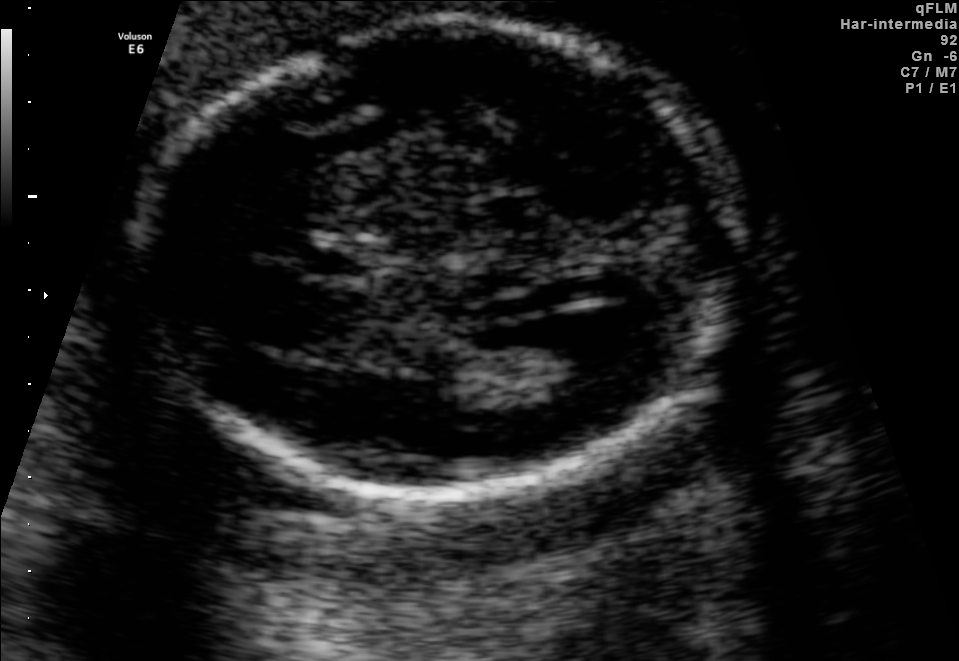
In this fetal brain, trans-ventricular plane, give the bounding box of the cavum septum pellucidum.

[299,241,374,284]